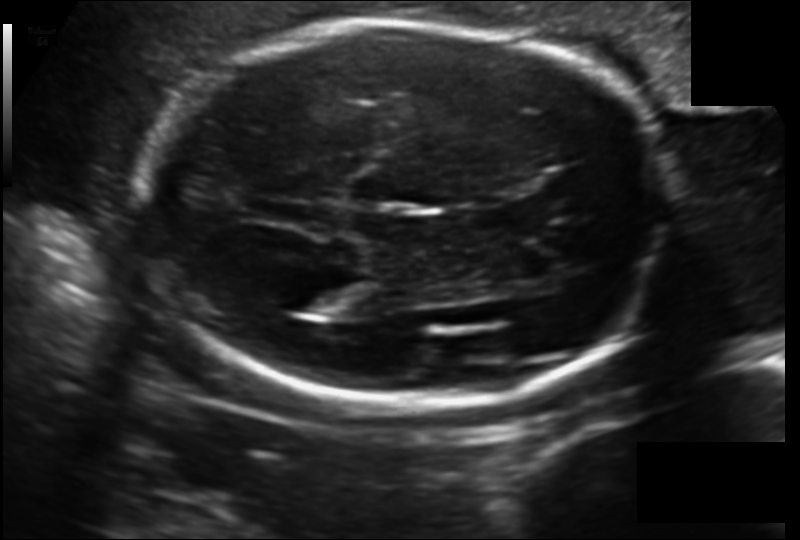
Fetal head ultrasound. Image width: 121.4 mm. Give [x1,y1,x2,y2] bounding boxes for each visible structure among: fetal head, CSP, LV.

Head: [143,19,669,407]
Lateral ventricle: [280,272,358,316]